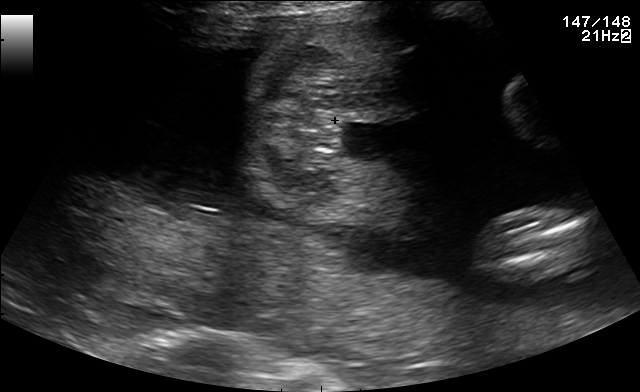
Identify the standard plane in this ultrasound image: fetal abdomen, fetal brain, fetal femur, fetal thorax, maternal cervix, or other. If it's fetal brain and one of the three standard brain planes (trans-thalamic, trans-cerebellum, trans-ventricular), name which.

Other